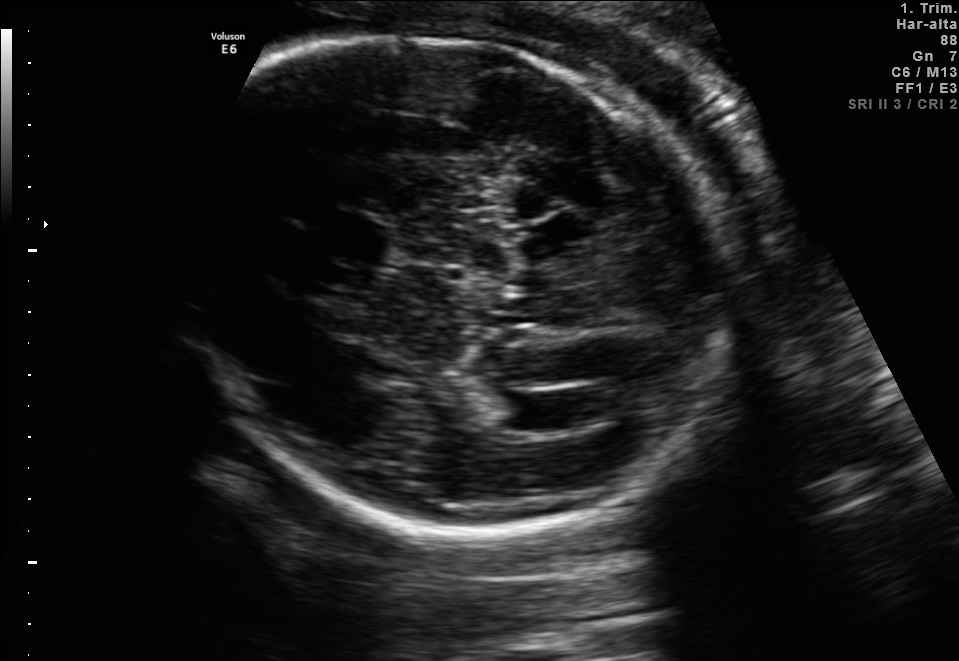
Fetal brain, trans-ventricular plane. Locate the fetal head and, if visible, the cavum septum pellucidum (CSP) and lateral ventricle (LV). Give bounding boxes as [x1,y1,x2,y2].

Head: [155,28,758,545]
CSP: [336,213,398,267]
Lateral ventricle: [503,394,568,430]